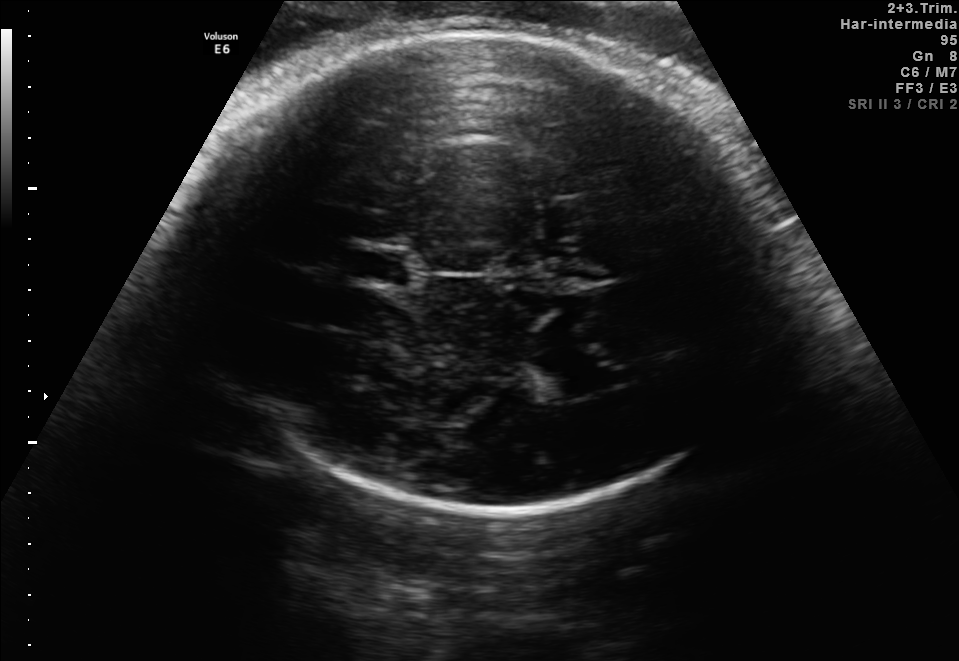
Fetal brain, trans-thalamic plane. Where is the cavum septum pellucidum?

CSP bounding box: [353,246,411,288]